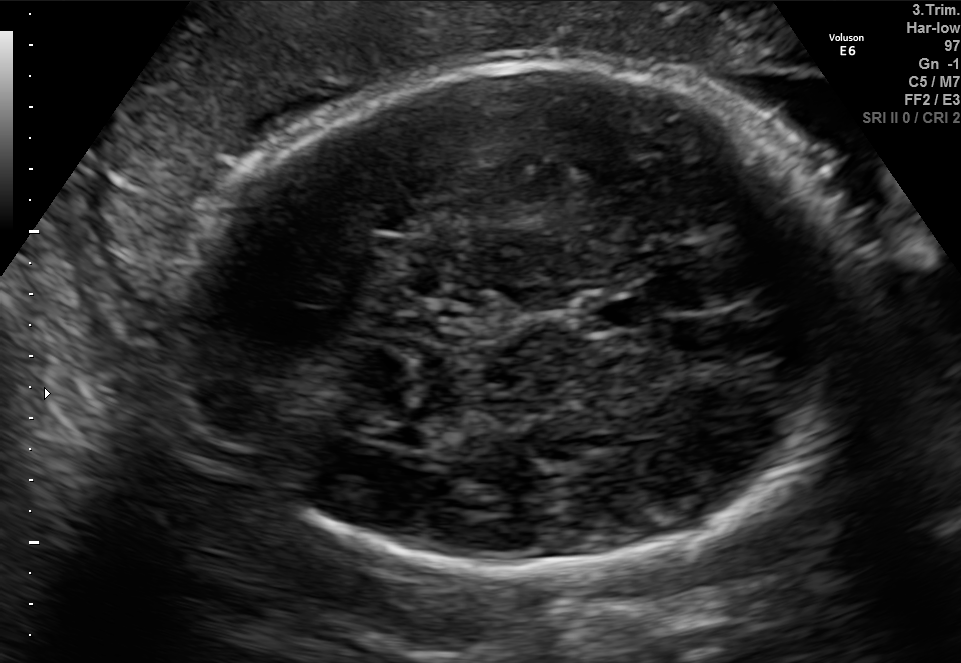
Fetal brain, trans-thalamic plane. Where is the cavum septum pellucidum?

CSP bounding box: [580,291,645,331]